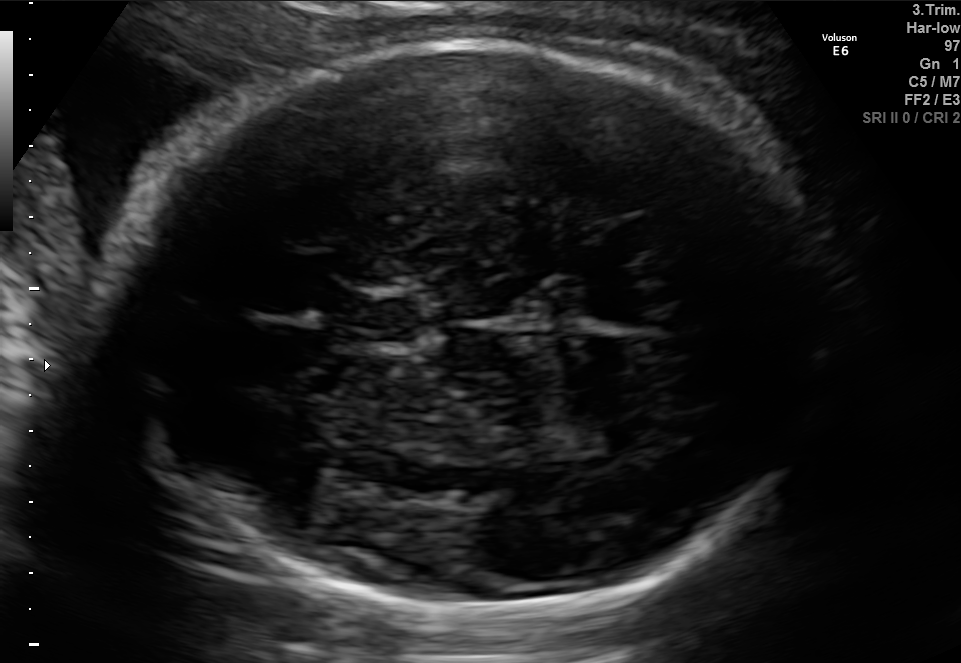
In this fetal brain, trans-thalamic plane, give the bounding box of the fetal head.

[106,45,821,614]